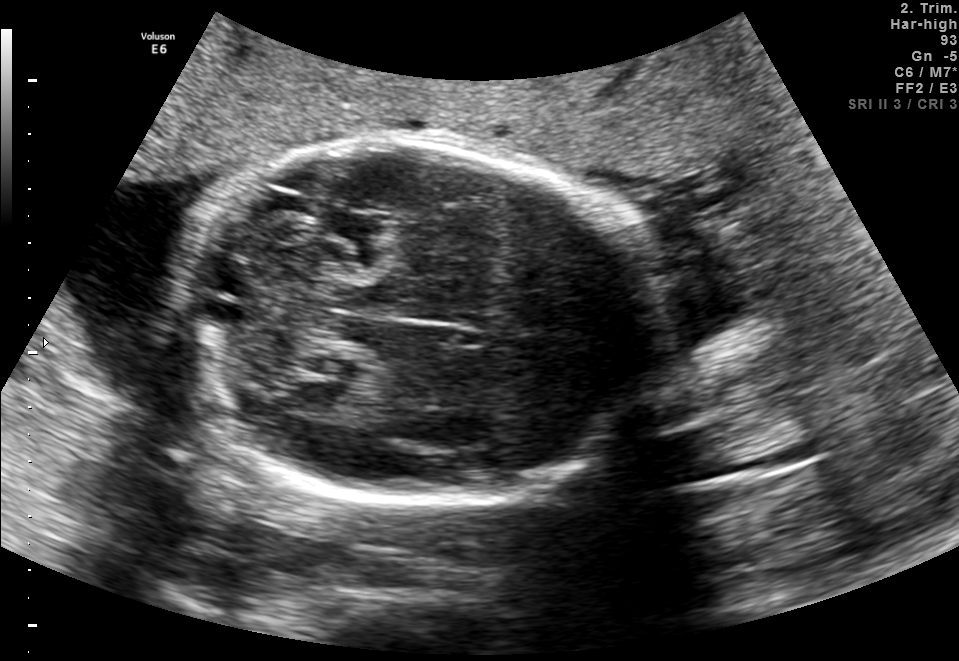
Fetal brain, trans-cerebellum plane. Where is the fetal head?

Head bounding box: [175,140,644,503]